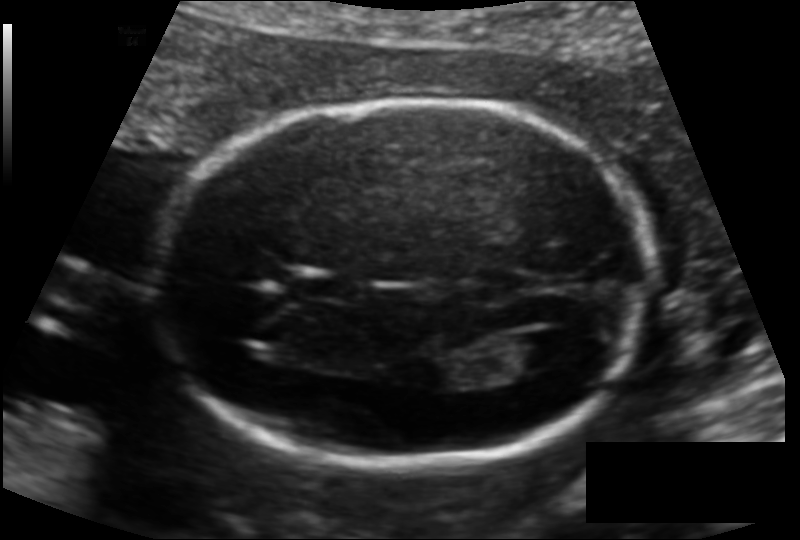
Estimate the fetal head circumference from this 2D ultrasound.

Head circumference: 178.0 mm (image width 102.6 mm).